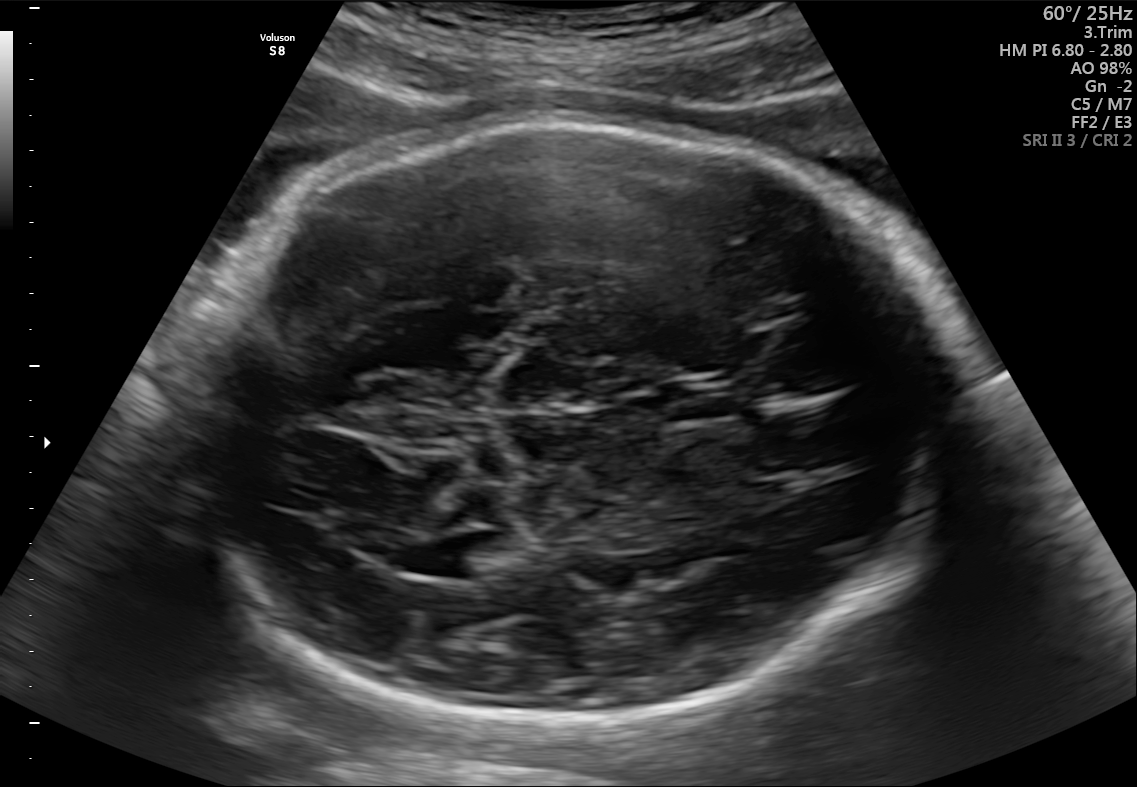
Fetal brain, trans-ventricular plane. Give [x1,y1,x2,y2] bounding boxes for each visible structure among: fetal head, CSP, LV.

Head: [179,111,965,729]